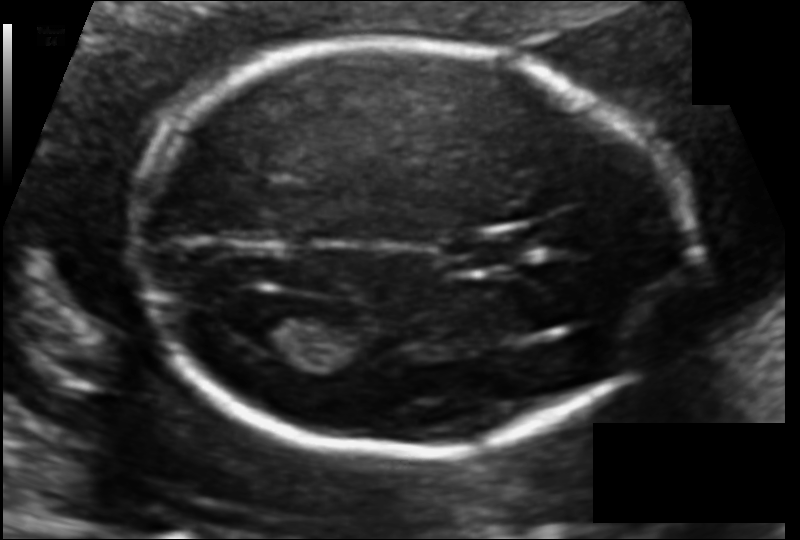
In this fetal head ultrasound, give bounding boxes for the head outline, cavum septum pellucidum (CSP), and lateral ventricle (LV), where visible. Image width: 84.8 mm.

Head: [128,44,686,453]
CSP: [450,230,525,273]
Lateral ventricle: [240,297,331,367]